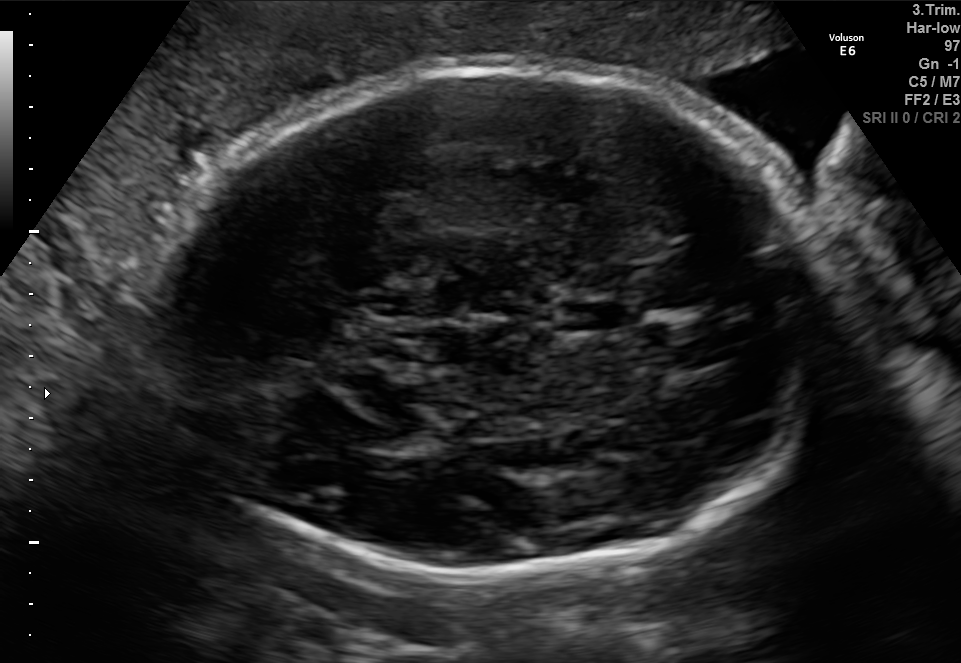
Which standard ultrasound plane is shown: fetal abdomen, fetal brain, fetal femur, fetal thorax, maternal cervix, or other? If it's fetal brain and one of the three standard brain planes (trans-thalamic, trans-cerebellum, trans-ventricular), name which.

Fetal brain (trans-thalamic plane)